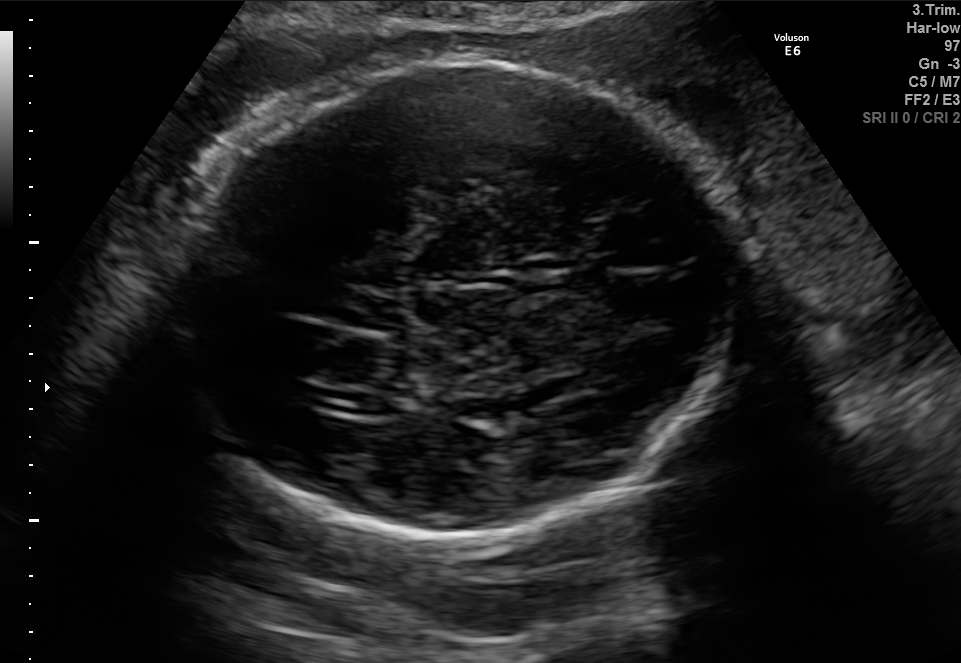
In this fetal brain, trans-ventricular plane, give the bounding box of the fetal head.

[153,55,756,544]